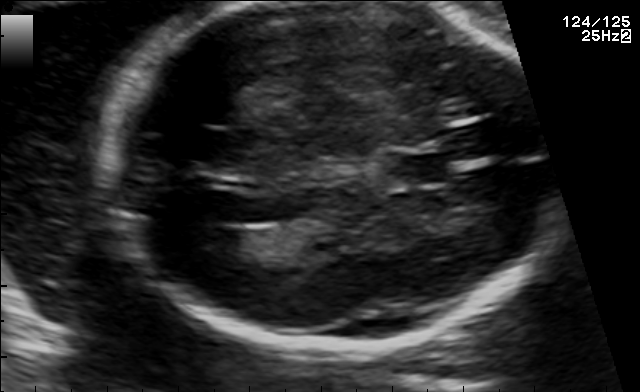
Identify the standard plane in this ultrasound image: fetal abdomen, fetal brain, fetal femur, fetal thorax, maternal cervix, or other. If it's fetal brain and one of the three standard brain planes (trans-thalamic, trans-cerebellum, trans-ventricular), name which.

Fetal brain (trans-ventricular plane)